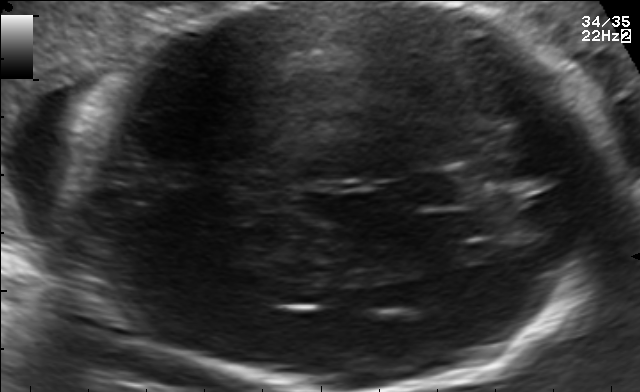
Fetal brain, trans-thalamic plane. Locate the fetal head and, if visible, the cavum septum pellucidum (CSP) and lateral ventricle (LV). Give bounding boxes as [x1,y1,x2,y2].

Head: [65,3,622,390]
CSP: [411,170,469,210]